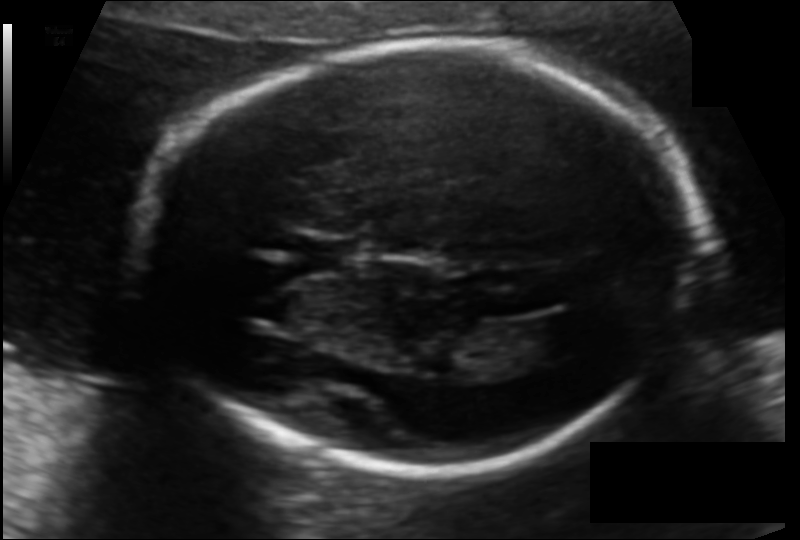
What is the fetal head circumference? Image width is 97.4 mm.

193.1 mm